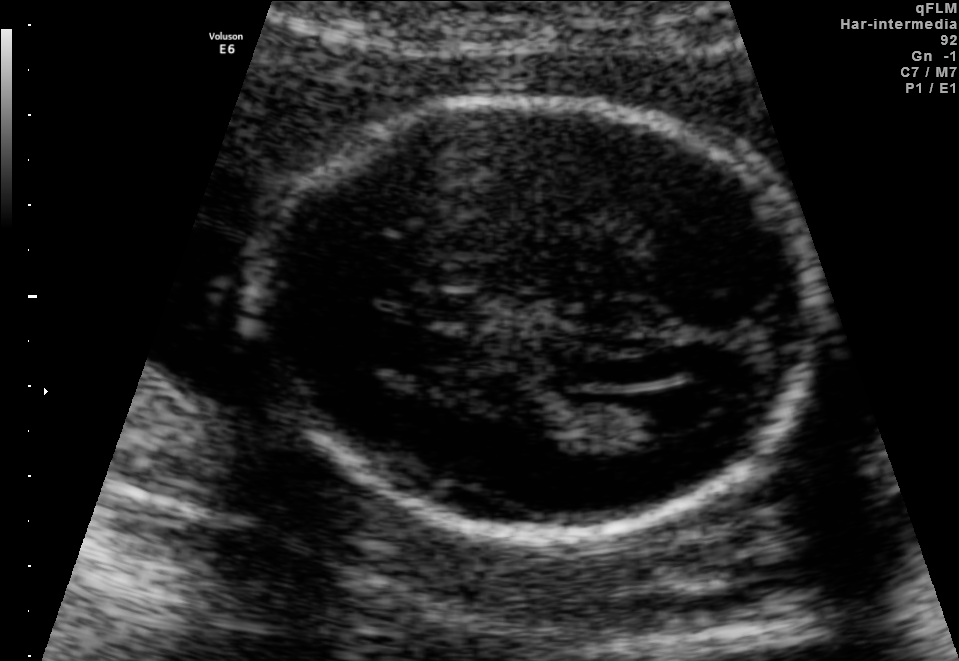
Identify the standard plane in this ultrasound image: fetal abdomen, fetal brain, fetal femur, fetal thorax, maternal cervix, or other. If it's fetal brain and one of the three standard brain planes (trans-thalamic, trans-cerebellum, trans-ventricular), name which.

Fetal brain (trans-ventricular plane)